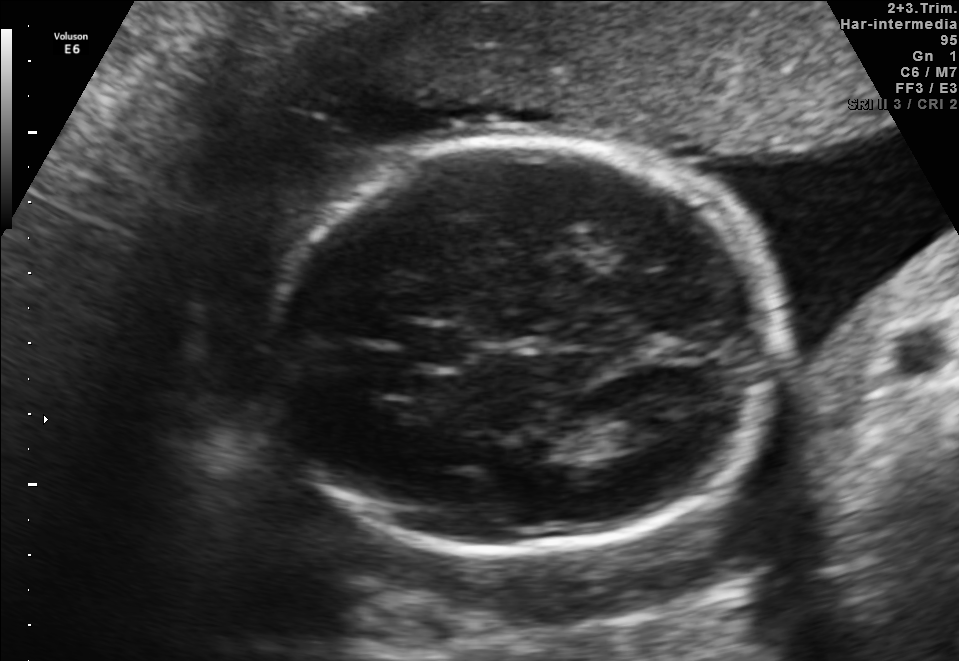
Fetal brain, trans-thalamic plane. Where is the fetal head?

Head bounding box: [260,141,783,552]